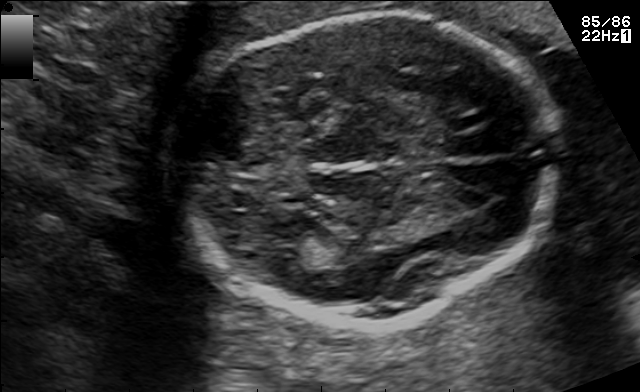
Fetal brain, trans-thalamic plane. Locate the fetal head.

Head: [176,12,562,327]